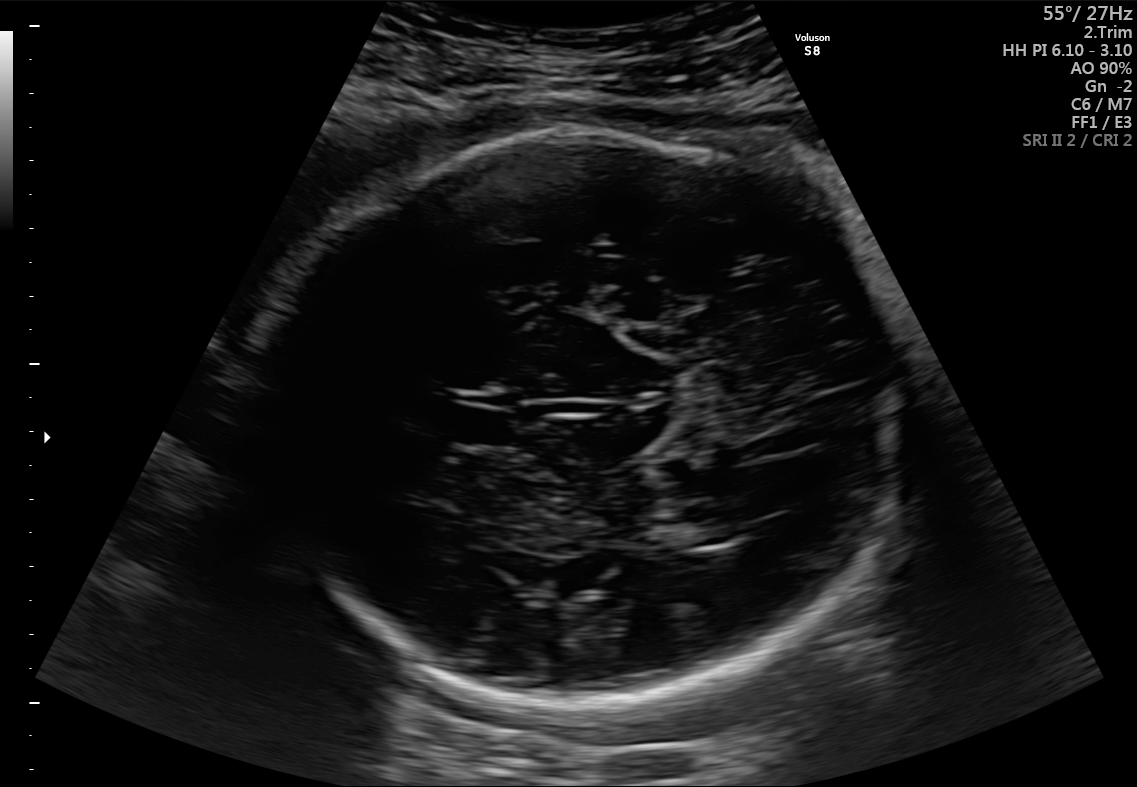
Identify the standard plane in this ultrasound image: fetal abdomen, fetal brain, fetal femur, fetal thorax, maternal cervix, or other. If it's fetal brain and one of the three standard brain planes (trans-thalamic, trans-cerebellum, trans-ventricular), name which.

Fetal brain (trans-thalamic plane)